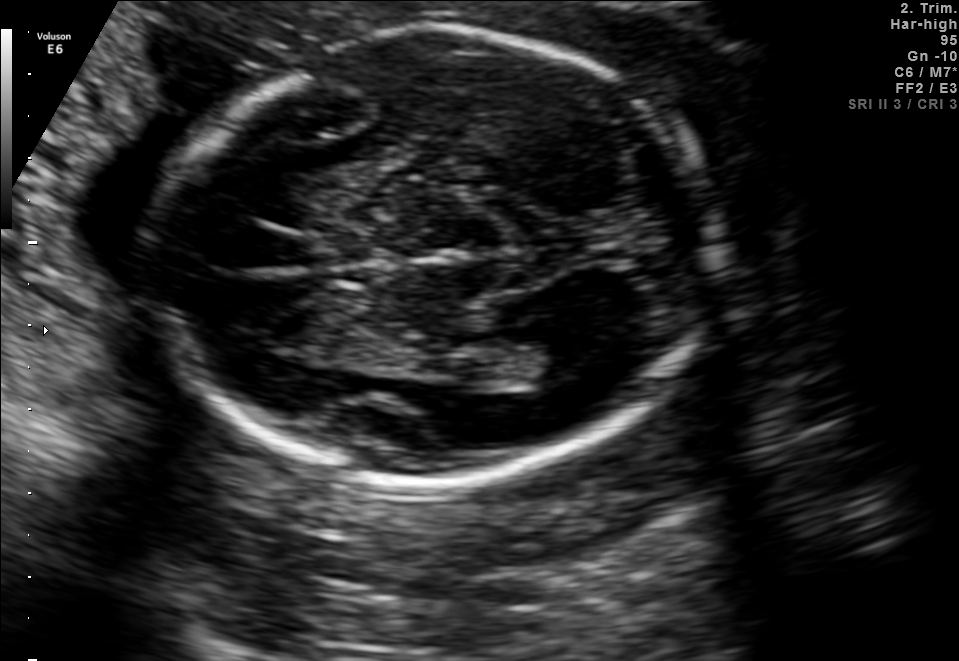
Fetal brain, trans-ventricular plane. Where is the cavum septum pellucidum?

CSP bounding box: [305,248,384,283]